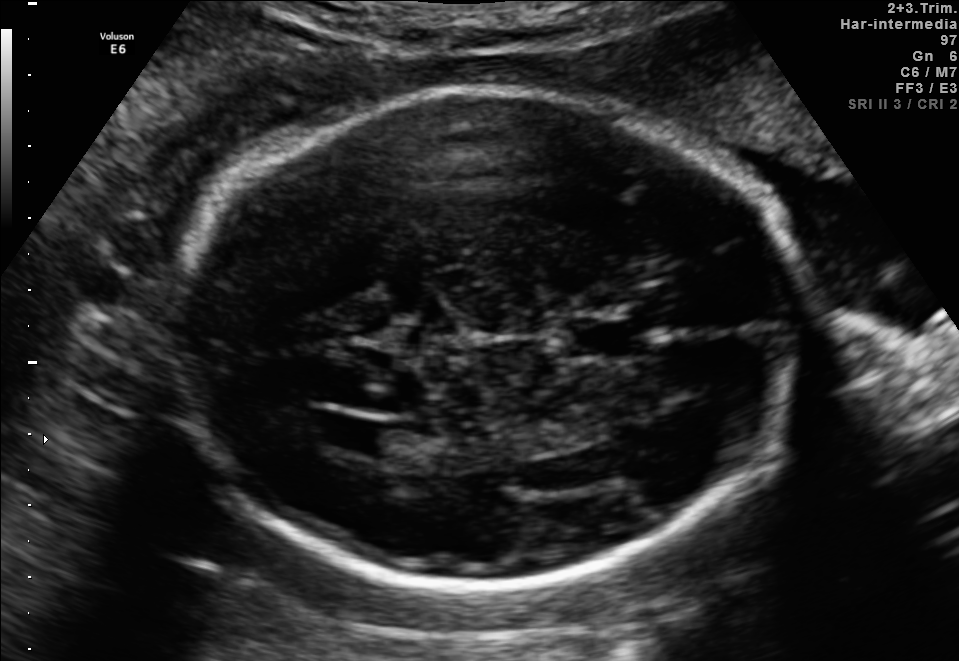
Fetal brain, trans-ventricular plane. Give [x1,y1,x2,y2] bounding boxes for each visible structure among: fetal head, CSP, LV.

Head: [161,85,816,592]
CSP: [554,321,641,355]
Lateral ventricle: [320,411,383,458]